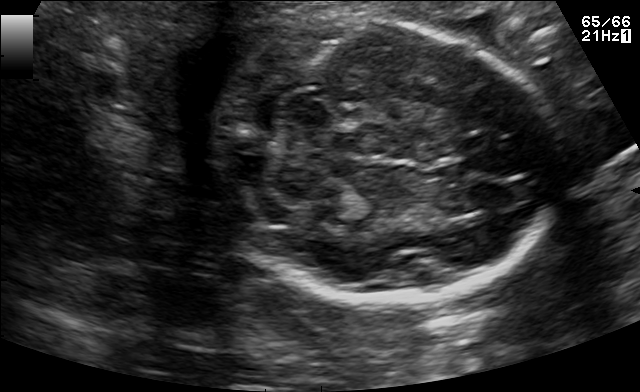
Fetal brain, trans-cerebellum plane. Locate the fetal head and, if visible, the cavum septum pellucidum (CSP) and lateral ventricle (LV). Give bounding boxes as [x1,y1,x2,y2].

Head: [203,20,561,302]